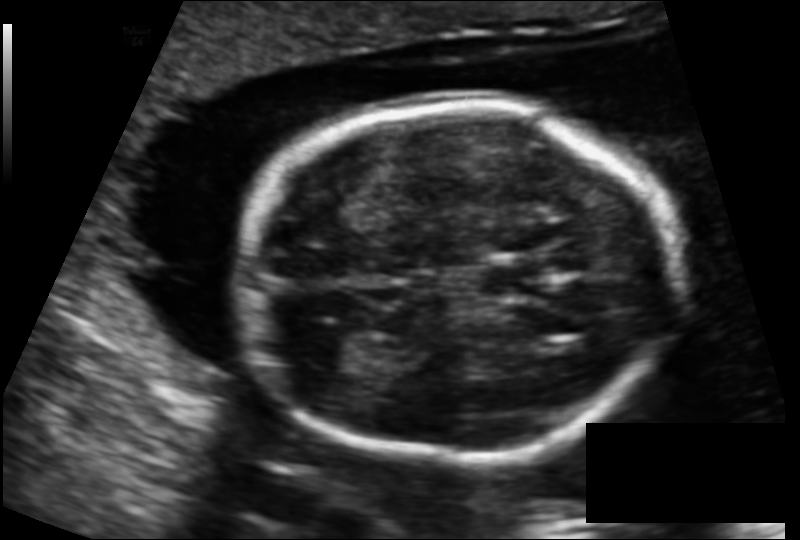
In this fetal head ultrasound, give bounding boxes for the head outline, cavum septum pellucidum (CSP), and lateral ventricle (LV), where visible. Image width: 104.4 mm.

Head: [239,103,679,465]
CSP: [479,261,549,302]
Lateral ventricle: [301,325,381,374]